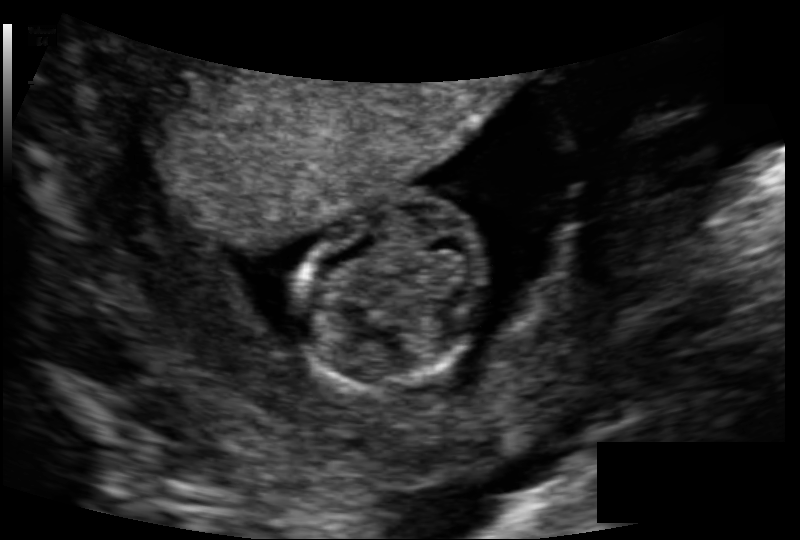
Estimate the fetal head circumference from this 2D ultrasound. Image width: 94.2 mm.

Head circumference: 75.8 mm.